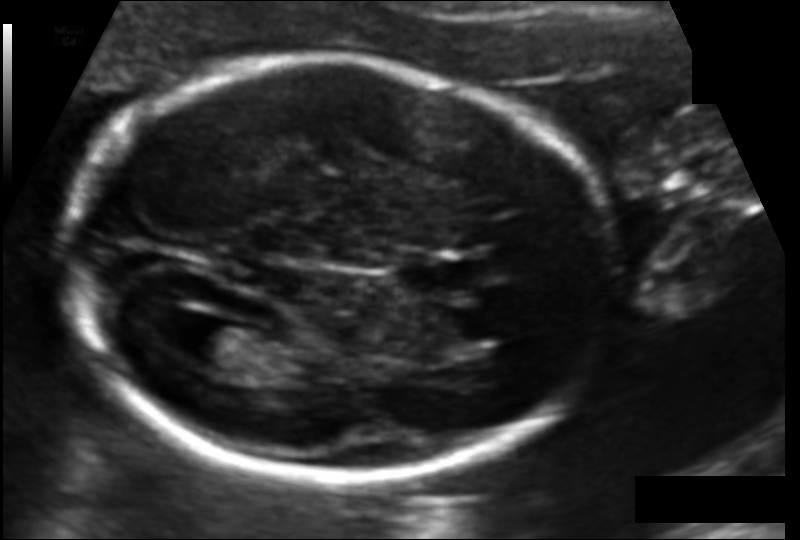
What is the fetal head circumference? Image width is 91.0 mm.

177.8 mm